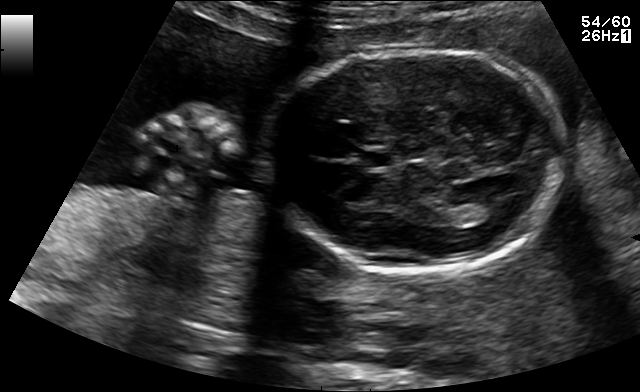
Fetal brain, trans-thalamic plane. Locate the cavum septum pellucidum.

CSP: [362,151,395,168]